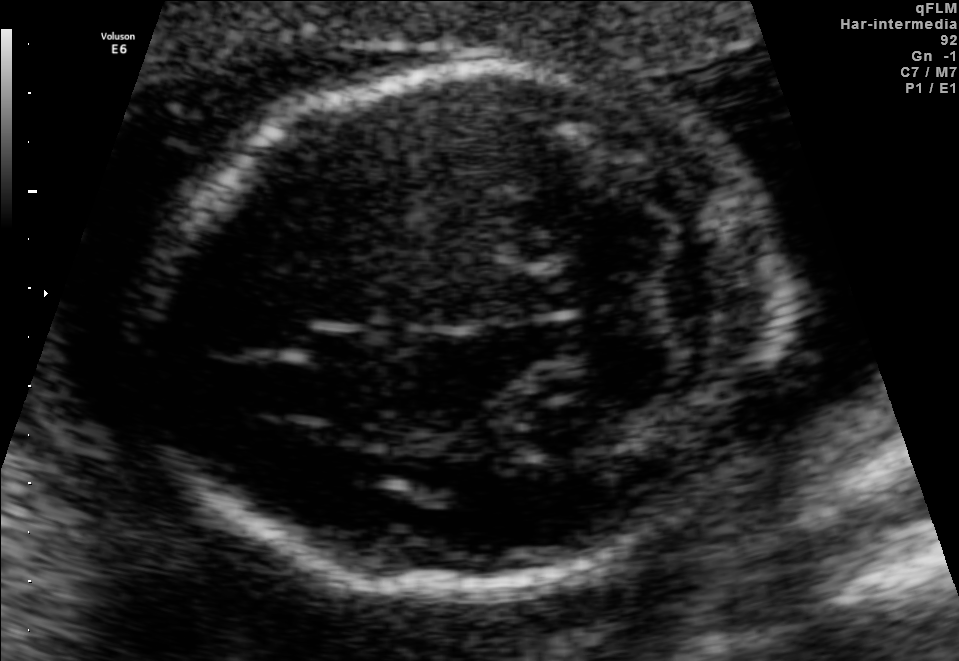
Which standard ultrasound plane is shown: fetal abdomen, fetal brain, fetal femur, fetal thorax, maternal cervix, or other? If it's fetal brain and one of the three standard brain planes (trans-thalamic, trans-cerebellum, trans-ventricular), name which.

Fetal brain (trans-cerebellum plane)